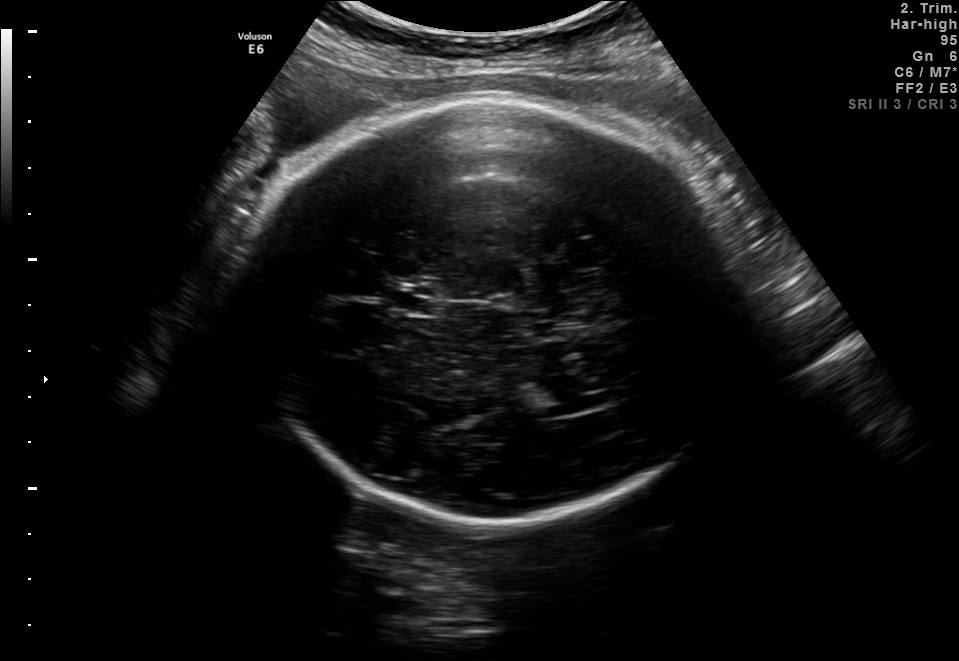
Fetal brain, trans-ventricular plane. Locate the lateral ventricle.

Lateral ventricle: [527,373,595,419]